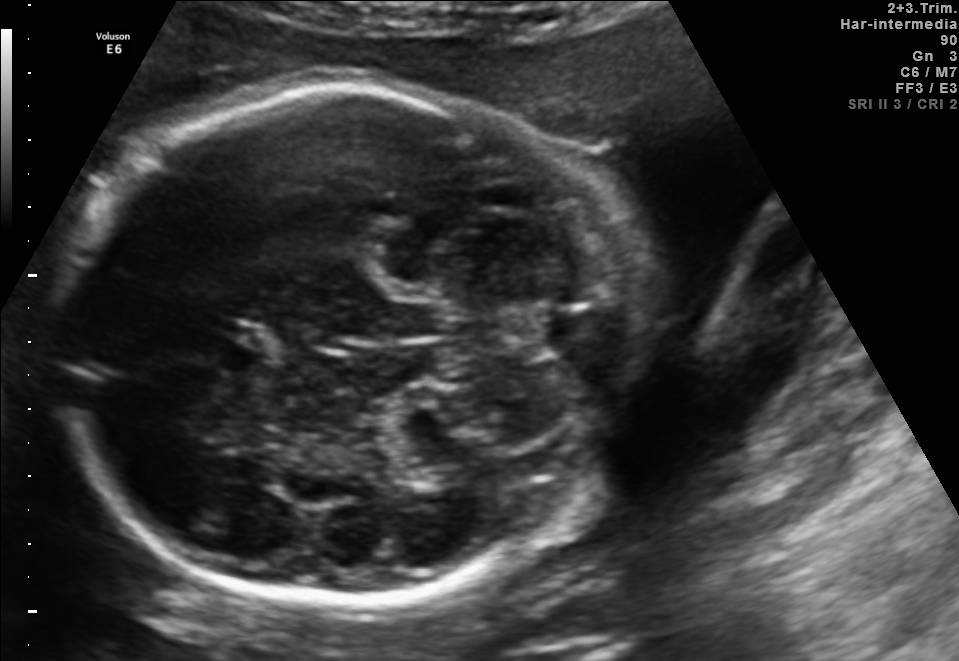
In this fetal brain, trans-cerebellum plane, give the bounding box of the fetal head.

[51,85,616,608]